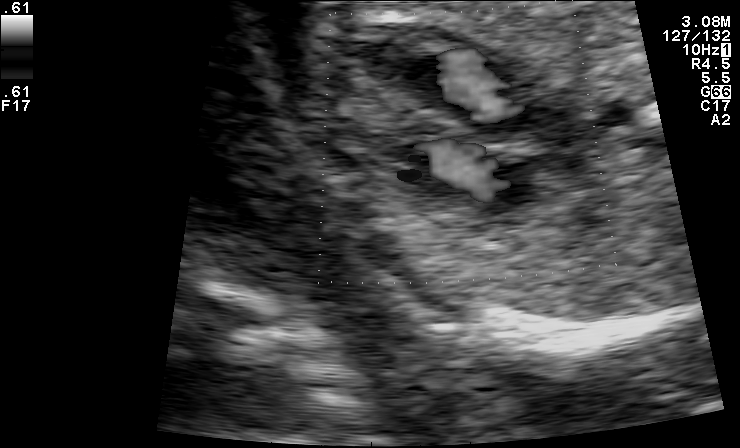
Which standard ultrasound plane is shown: fetal abdomen, fetal brain, fetal femur, fetal thorax, maternal cervix, or other? If it's fetal brain and one of the three standard brain planes (trans-thalamic, trans-cerebellum, trans-ventricular), name which.

Other